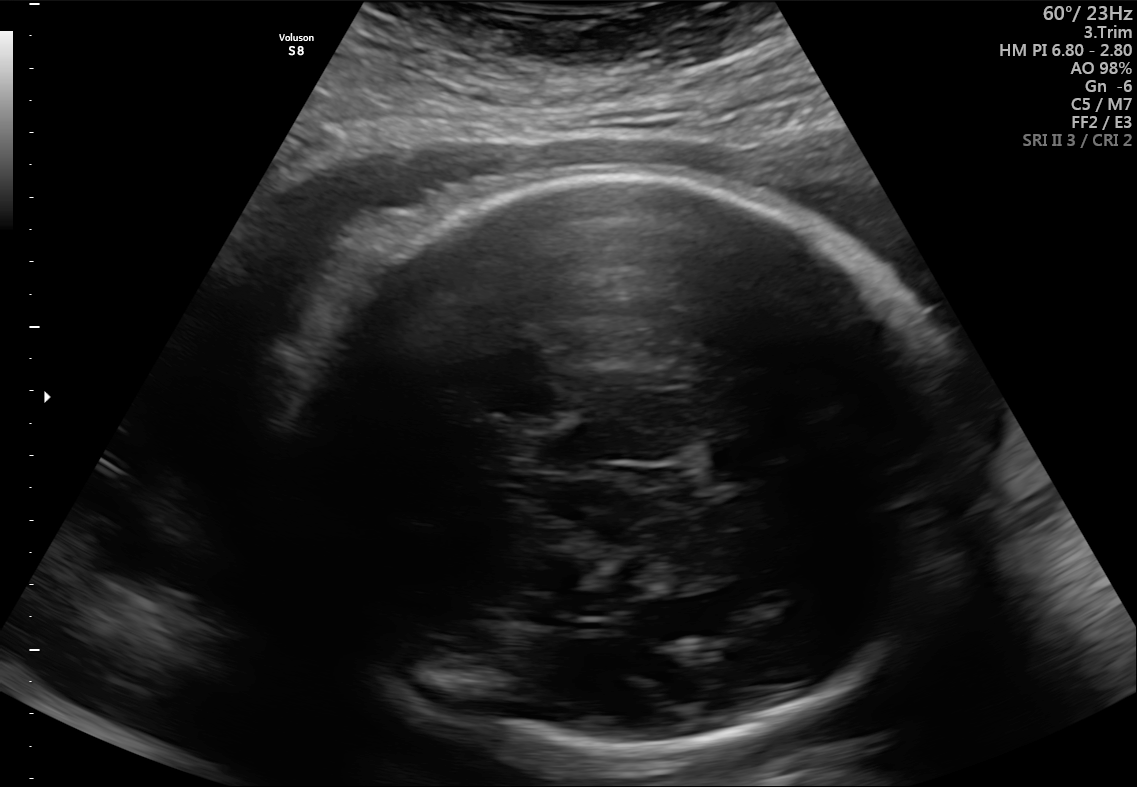
Fetal brain, trans-thalamic plane. Give [x1,y1,x2,y2] bounding boxes for each visible structure among: fetal head, CSP, LV.

Head: [299,173,969,757]
CSP: [710,440,777,479]